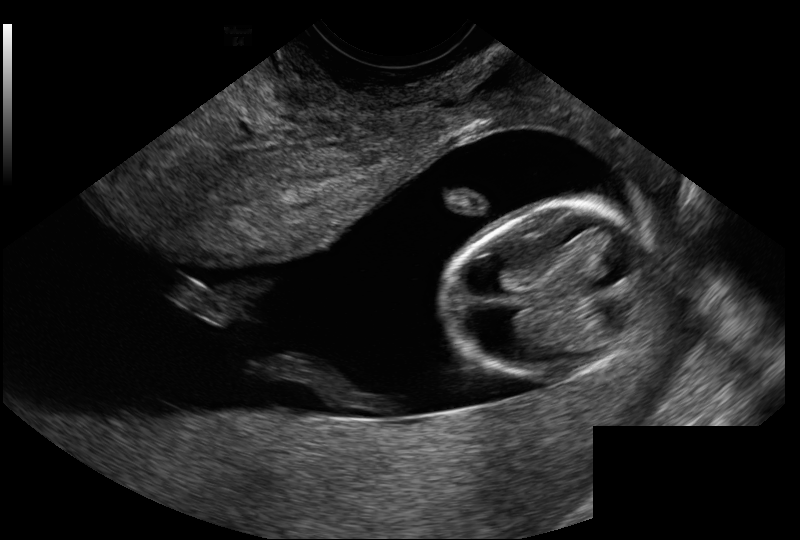
Fetal head ultrasound. Image width: 91.5 mm. Give [x1,y1,x2,y2] bounding boxes for each visible structure among: fetal head, CSP, LV.

Head: [450,202,650,379]